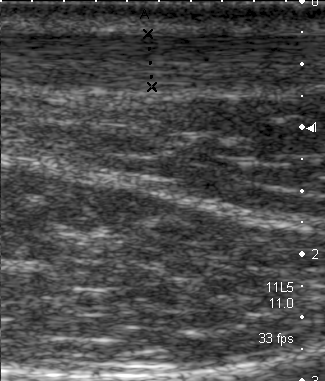
Which standard ultrasound plane is shown: fetal abdomen, fetal brain, fetal femur, fetal thorax, maternal cervix, or other? If it's fetal brain and one of the three standard brain planes (trans-thalamic, trans-cerebellum, trans-ventricular), name which.

Other